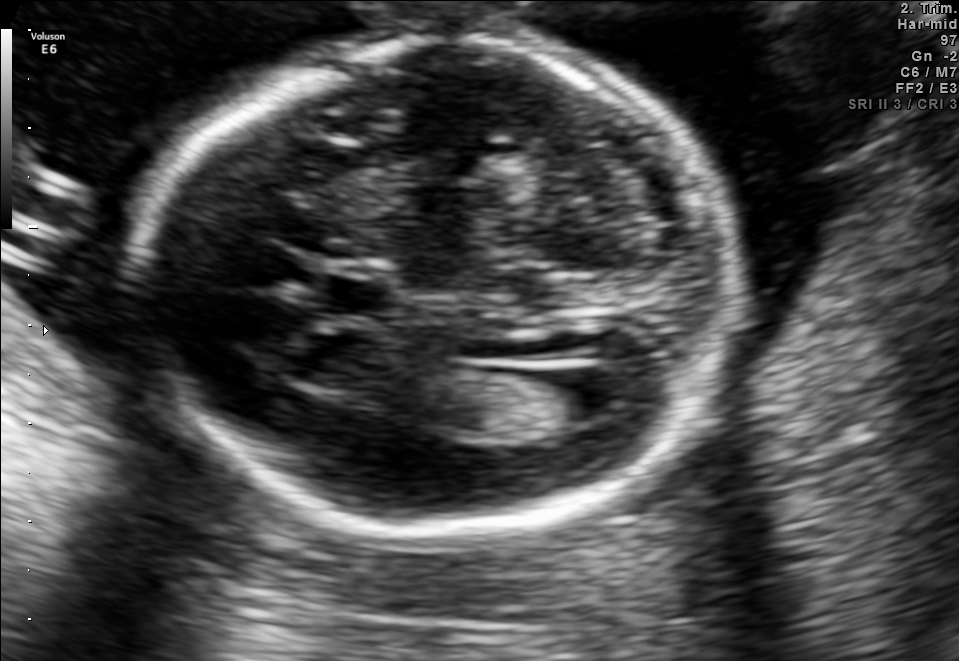
In this fetal brain, trans-ventricular plane, give the bounding box of the cavum septum pellucidum.

[324,277,390,315]